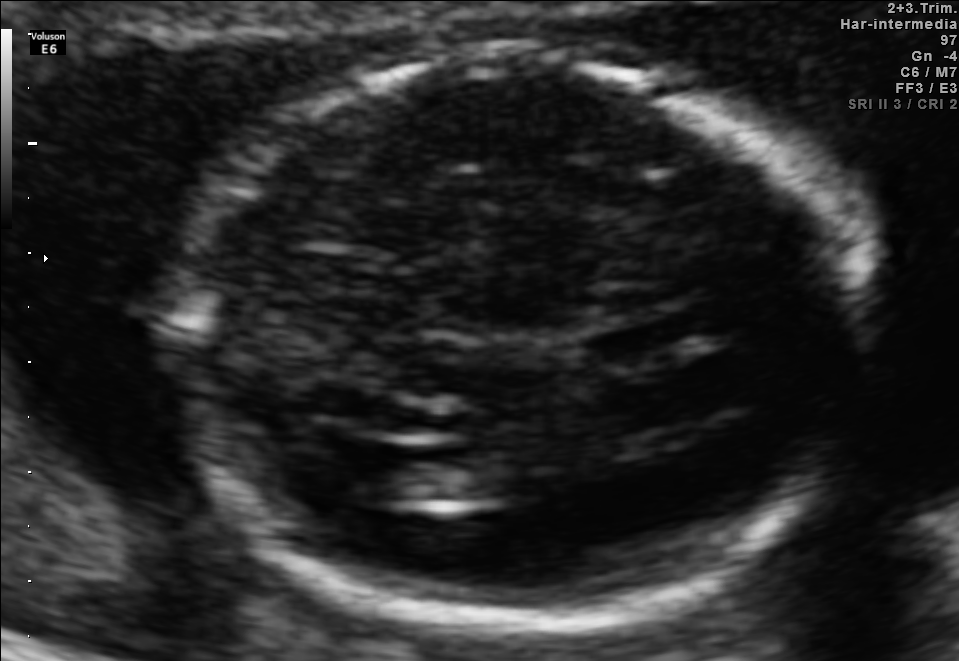
In this fetal brain, trans-ventricular plane, give bounding boxes for the head outline, cavum septum pellucidum (CSP), and lateral ventricle (LV), where visible.

Head: [152,35,897,632]
Lateral ventricle: [367,446,443,499]